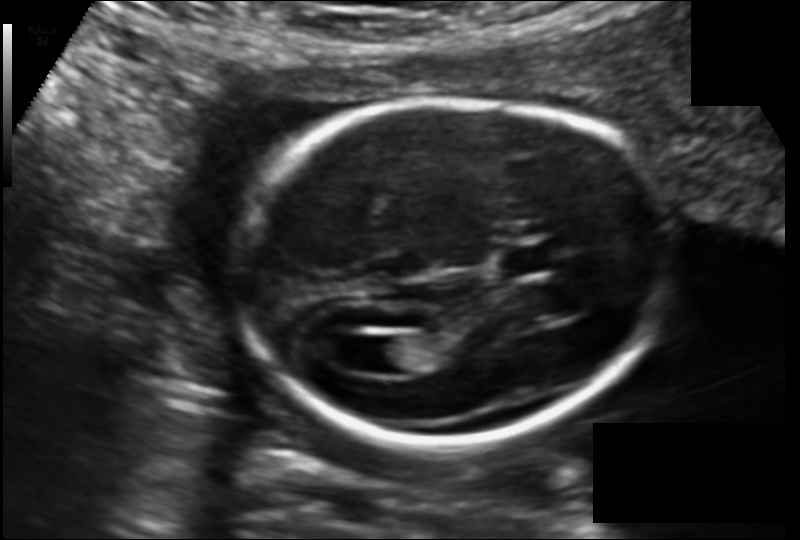
What is the fetal head circumference? Image width is 107.8 mm.

170.2 mm